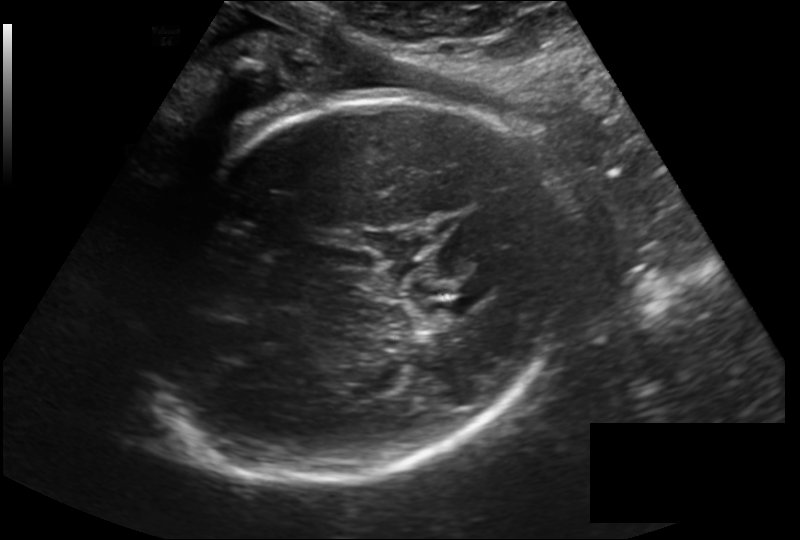
In this fetal head ultrasound, give bounding boxes for the head outline, cavum septum pellucidum (CSP), and lateral ventricle (LV), where visible. Image width: 175.4 mm.

Head: [124,96,574,484]